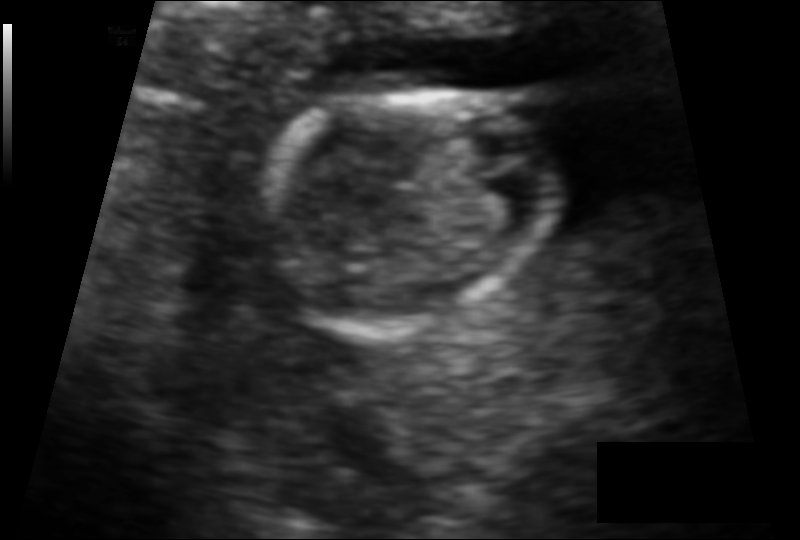
Estimate the fetal head circumference from this 2D ultrasound. Image width: 73.2 mm.

Head circumference: 79.3 mm.